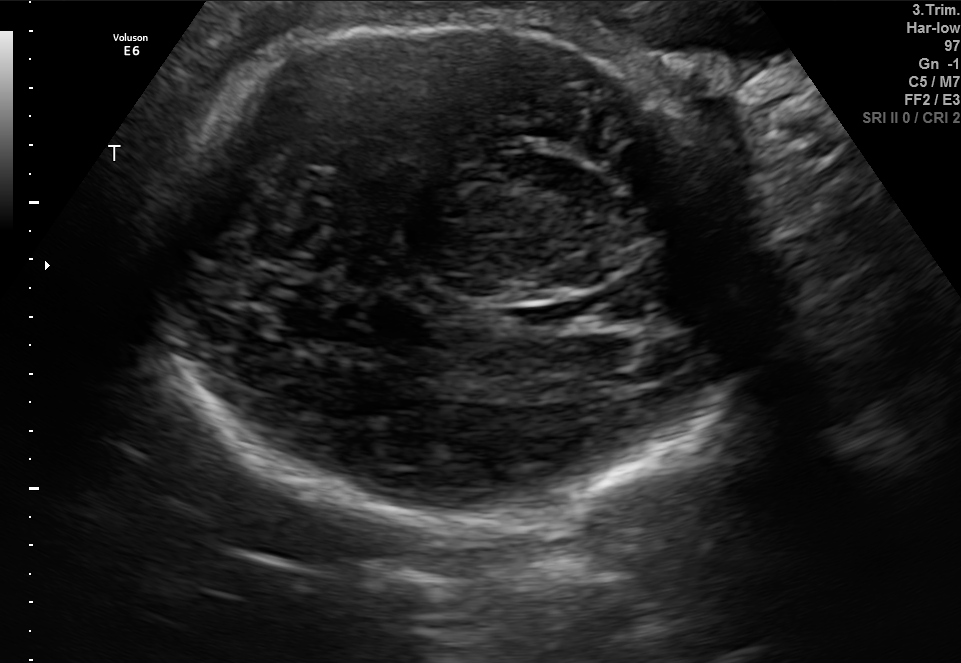
Classify this ultrasound image as one of these — fetal abdomen, fetal brain, fetal femur, fetal thorax, maternal cervix, or other. If it's fetal brain and one of the three standard brain planes (trans-thalamic, trans-cerebellum, trans-ventricular), name which.

Fetal brain (trans-thalamic plane)